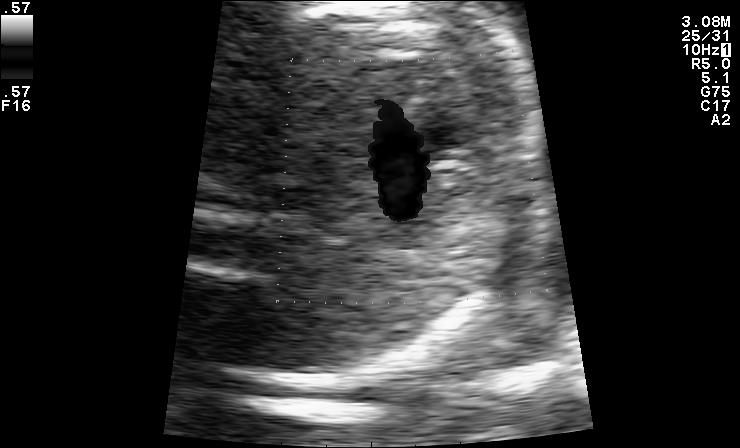
Classify this ultrasound image as one of these — fetal abdomen, fetal brain, fetal femur, fetal thorax, maternal cervix, or other. If it's fetal brain and one of the three standard brain planes (trans-thalamic, trans-cerebellum, trans-ventricular), name which.

Other